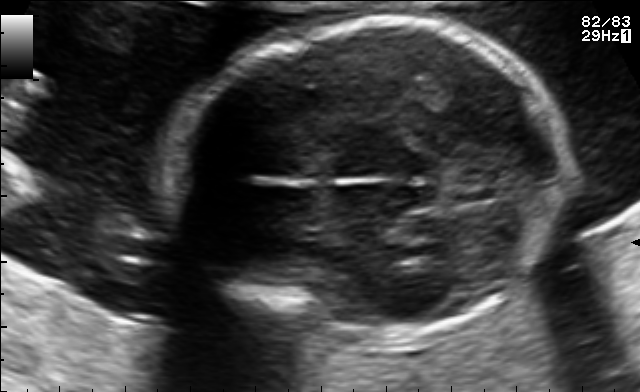
Fetal brain, trans-thalamic plane. Locate the fetal head.

Head: [174,20,567,346]